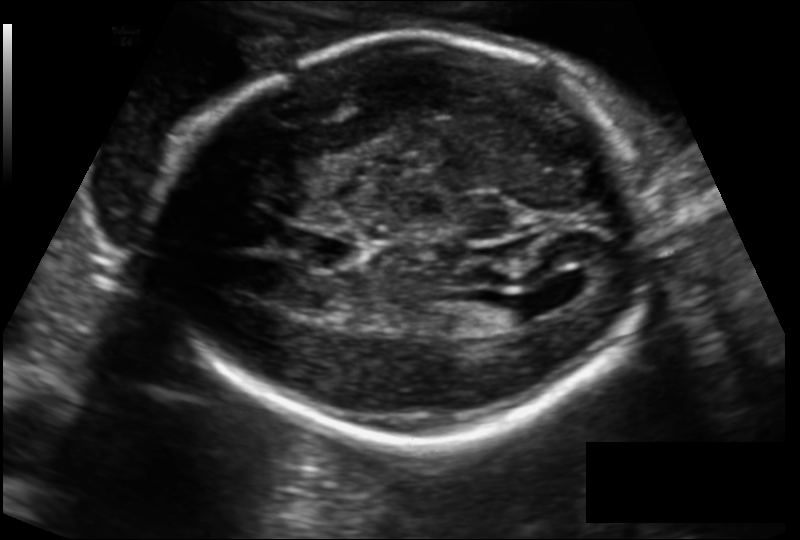
Fetal head ultrasound. Image width: 119.5 mm. Locate the fetal head and, if visible, the cavum septum pellucidum (CSP) and lateral ventricle (LV). Give bounding boxes as [x1,y1,x2,y2].

Head: [154,35,659,440]
CSP: [296,229,362,275]
Lateral ventricle: [470,292,532,333]